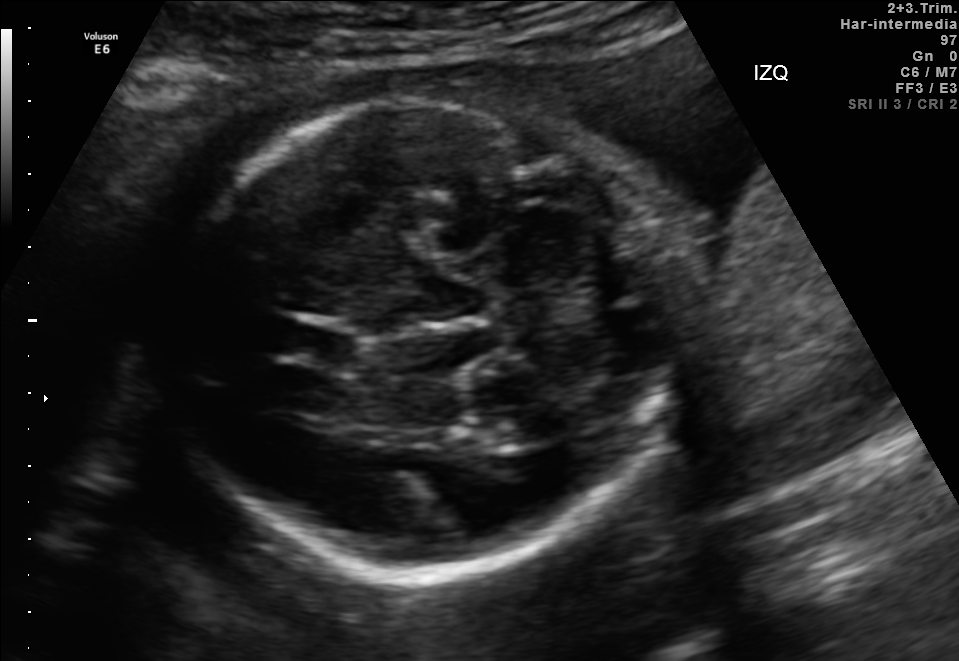
Fetal brain, trans-cerebellum plane. Give [x1,y1,x2,y2] bounding boxes for each visible structure among: fetal head, CSP, LV.

Head: [169,94,704,577]
CSP: [278,315,362,372]